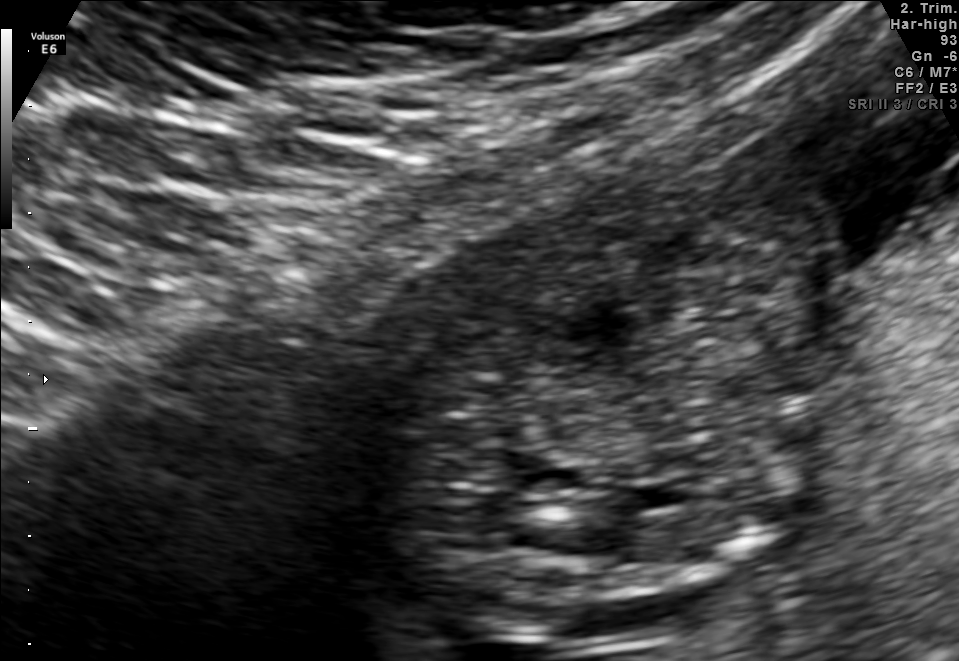
Which standard ultrasound plane is shown: fetal abdomen, fetal brain, fetal femur, fetal thorax, maternal cervix, or other? If it's fetal brain and one of the three standard brain planes (trans-thalamic, trans-cerebellum, trans-ventricular), name which.

Other